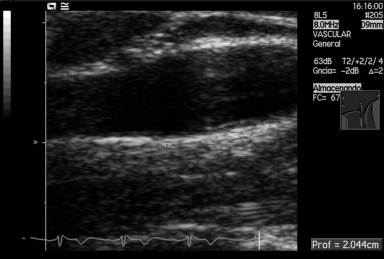
Classify this ultrasound image as one of these — fetal abdomen, fetal brain, fetal femur, fetal thorax, maternal cervix, or other. If it's fetal brain and one of the three standard brain planes (trans-thalamic, trans-cerebellum, trans-ventricular), name which.

Other